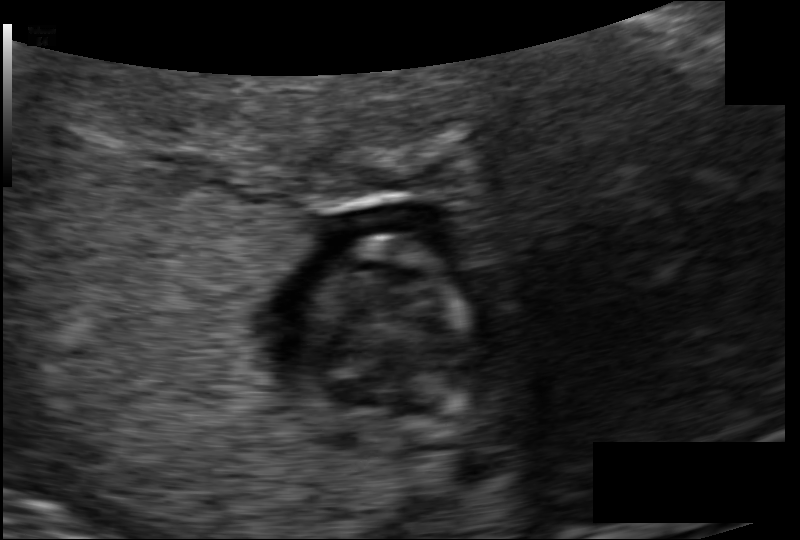
Estimate the fetal head circumference from this 2D ultrasound. Image width: 78.7 mm.

Head circumference: 62.5 mm.